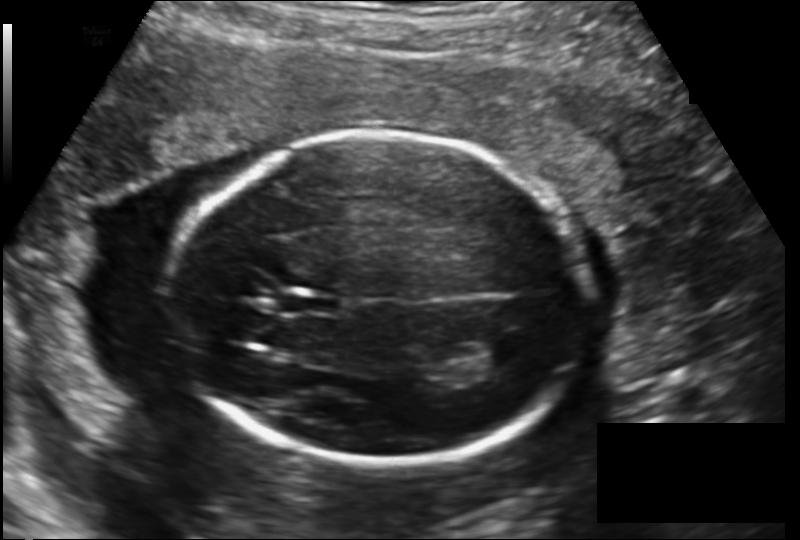
Fetal head ultrasound. Image width: 130.6 mm. Where is the cavum septum pellucidum?

CSP bounding box: [280,291,335,314]